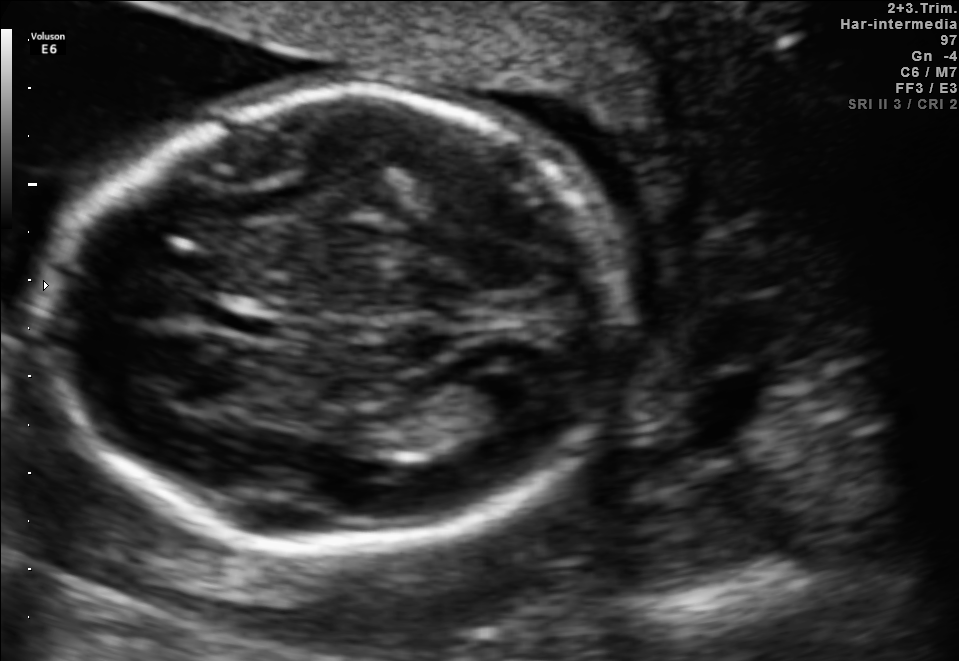
Fetal brain, trans-ventricular plane. Where is the fetal head?

Head bounding box: [41,81,646,560]